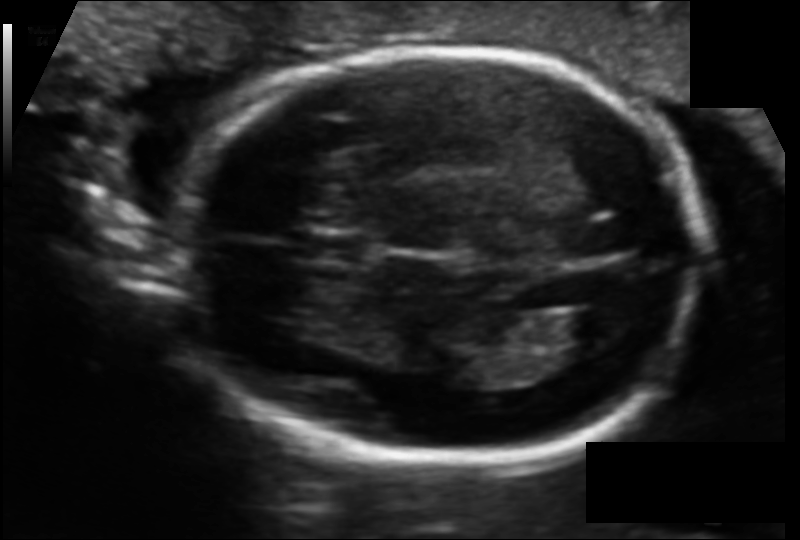
Estimate the fetal head circumference from this 2D ultrasound. Image width: 86.3 mm.

Head circumference: 166.9 mm.